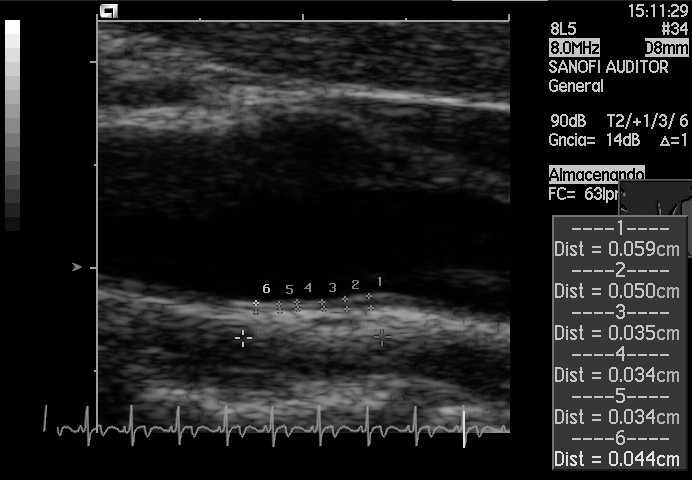
Identify the standard plane in this ultrasound image: fetal abdomen, fetal brain, fetal femur, fetal thorax, maternal cervix, or other. If it's fetal brain and one of the three standard brain planes (trans-thalamic, trans-cerebellum, trans-ventricular), name which.

Other